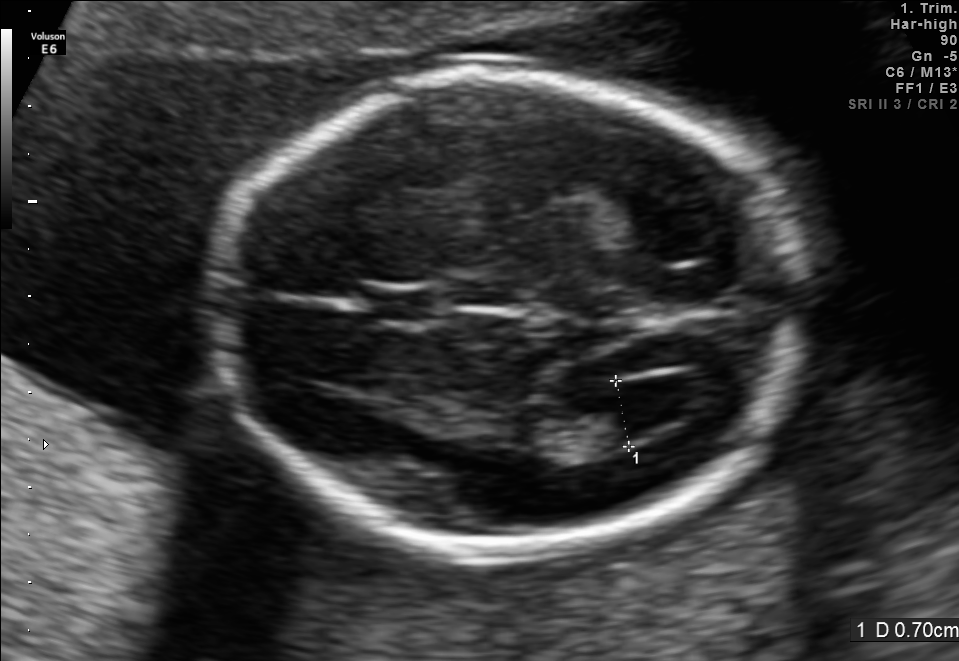
In this fetal brain, trans-ventricular plane, give bounding boxes for the head outline, cavum septum pellucidum (CSP), and lateral ventricle (LV), where visible.

Head: [197,56,830,569]
CSP: [367,289,434,320]
Lateral ventricle: [597,371,701,440]